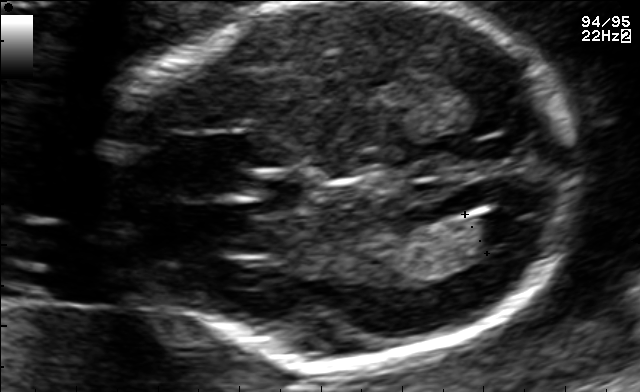
Fetal brain, trans-ventricular plane. Locate the lateral ventricle.

Lateral ventricle: [465,200,538,252]